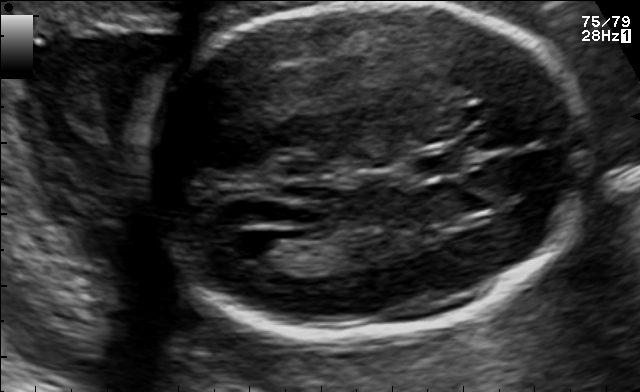
In this fetal brain, trans-ventricular plane, give the bounding box of the fetal head.

[123,2,606,346]